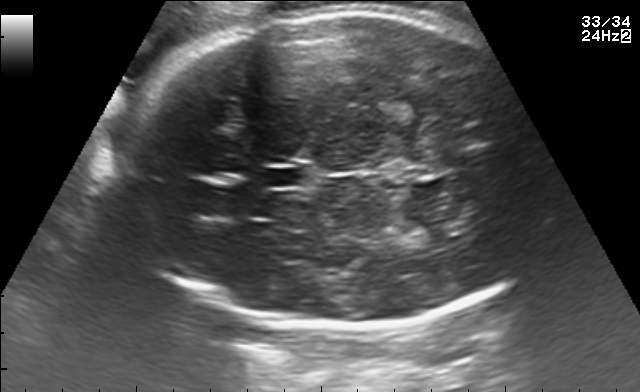
Fetal brain, trans-thalamic plane. Locate the fetal head and, if visible, the cavum septum pellucidum (CSP) and lateral ventricle (LV). Give bounding boxes as [x1,y1,x2,y2].

Head: [119,11,547,329]
CSP: [264,169,306,186]